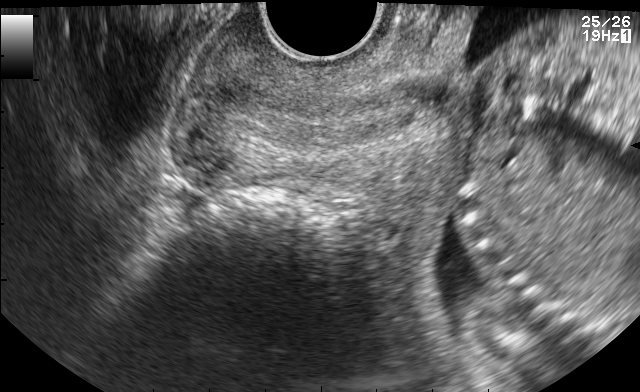
Classify this ultrasound image as one of these — fetal abdomen, fetal brain, fetal femur, fetal thorax, maternal cervix, or other. If it's fetal brain and one of the three standard brain planes (trans-thalamic, trans-cerebellum, trans-ventricular), name which.

Maternal cervix